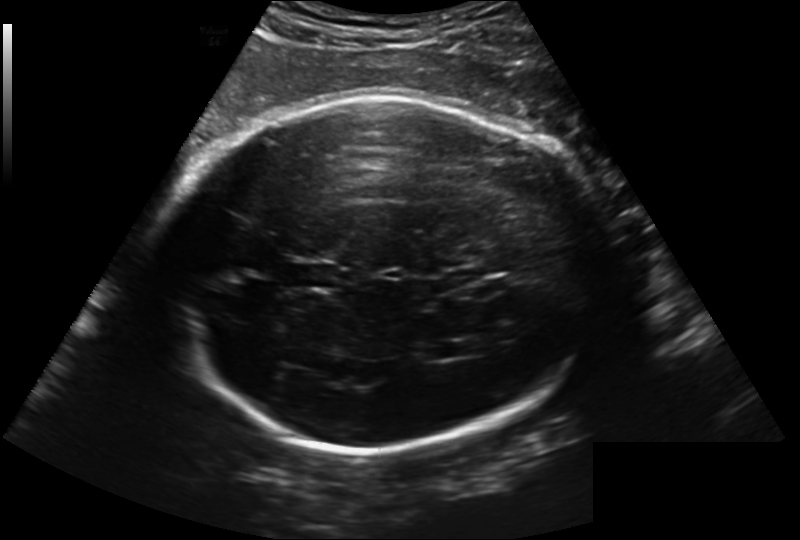
Estimate the fetal head circumference from this 2D ultrasound. Image width: 192.7 mm.

Head circumference: 301.3 mm.